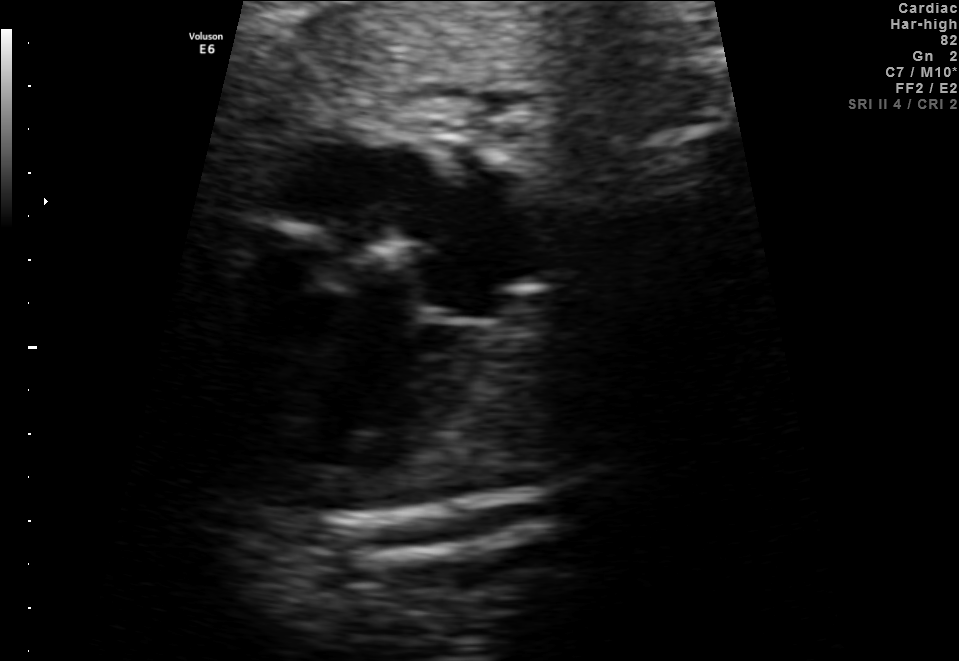
This is a 2D ultrasound frame. Does it show fetal abdomen, fetal brain, fetal femur, fetal thorax, maternal cervix, or other? If it's fetal brain and one of the three standard brain planes (trans-thalamic, trans-cerebellum, trans-ventricular), name which.

Fetal thorax